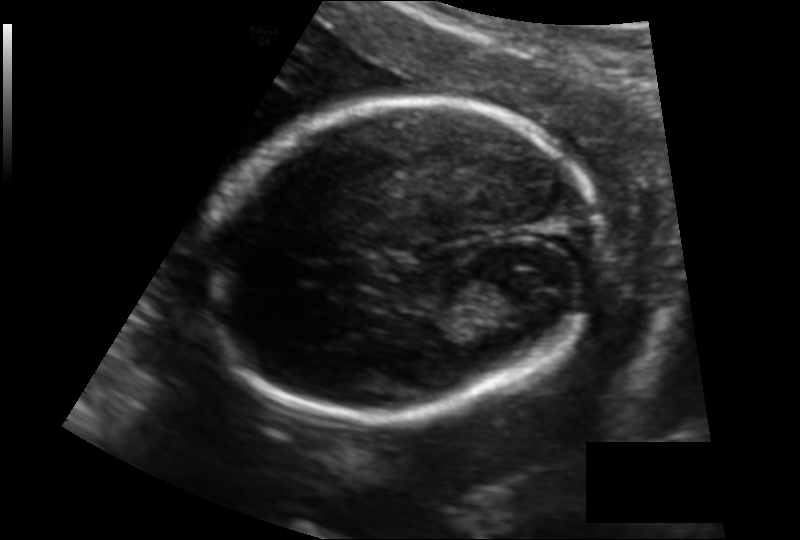
Measure the fetal head circumference shown in this ultrasound image. Image width: 112.2 mm.

Head circumference: 163.2 mm.